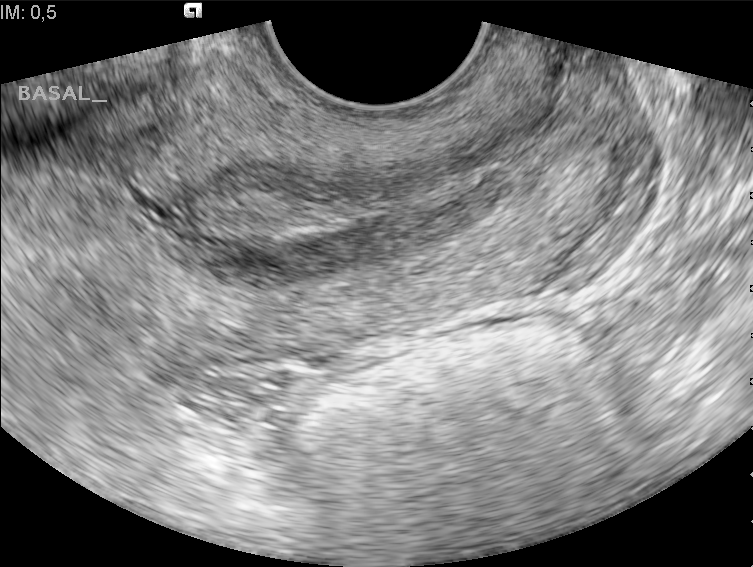
This is a 2D ultrasound frame. Does it show fetal abdomen, fetal brain, fetal femur, fetal thorax, maternal cervix, or other? If it's fetal brain and one of the three standard brain planes (trans-thalamic, trans-cerebellum, trans-ventricular), name which.

Maternal cervix